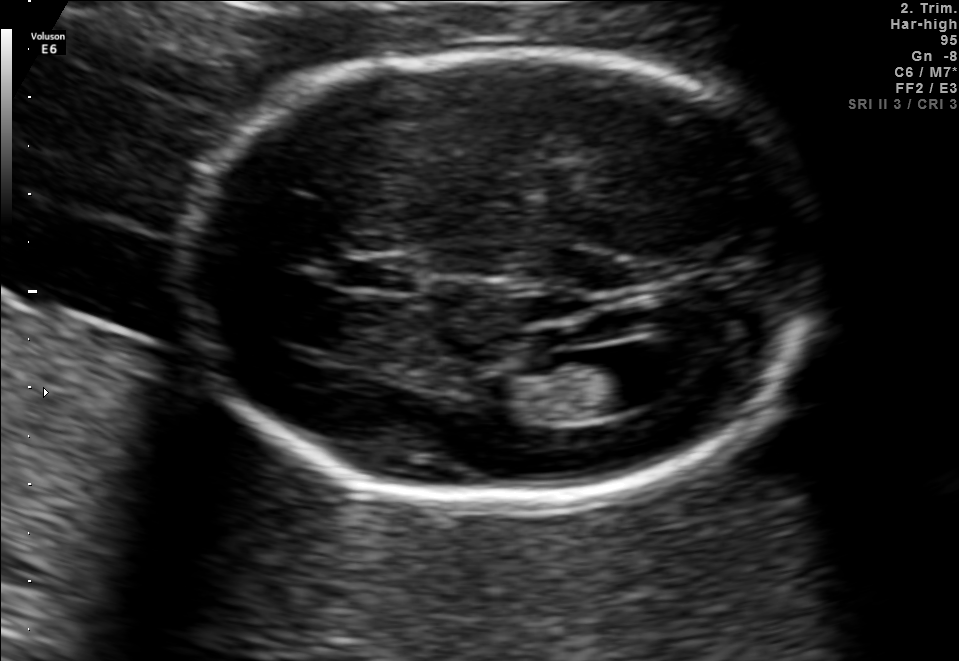
In this fetal brain, trans-ventricular plane, give bounding boxes for the head outline, cavum septum pellucidum (CSP), and lateral ventricle (LV), where visible.

Head: [174,44,823,507]
CSP: [326,251,429,300]
Lateral ventricle: [562,331,688,423]